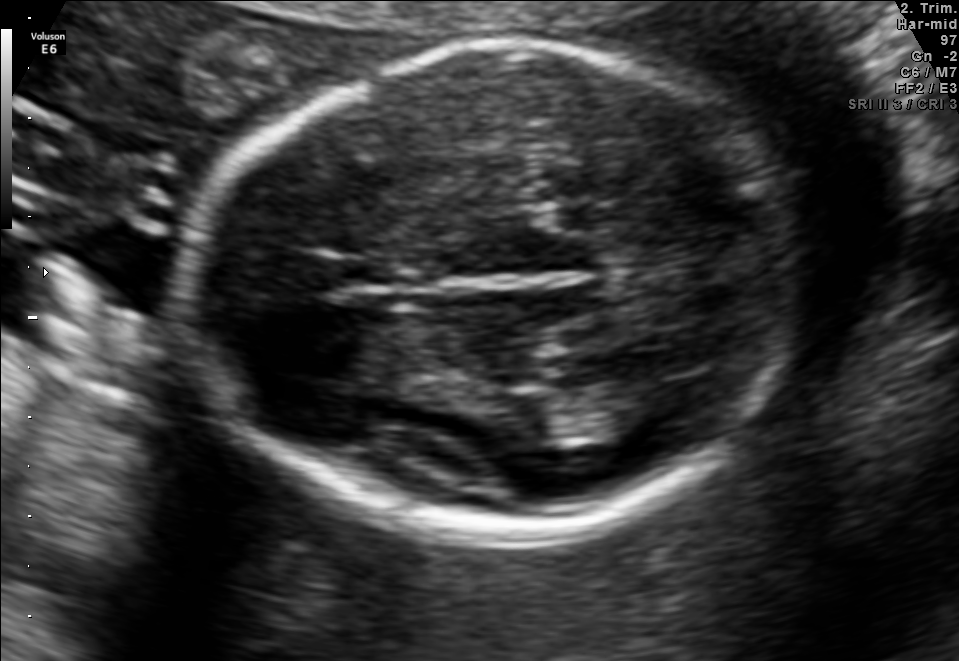
In this fetal brain, trans-thalamic plane, give the bounding box of the fetal head.

[177,45,794,534]